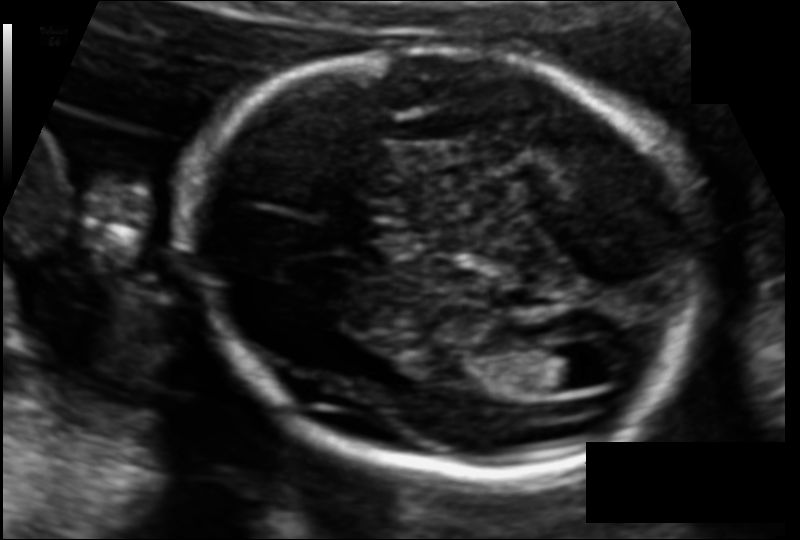
What is the fetal head circumference? Image width is 87.7 mm.

168.0 mm